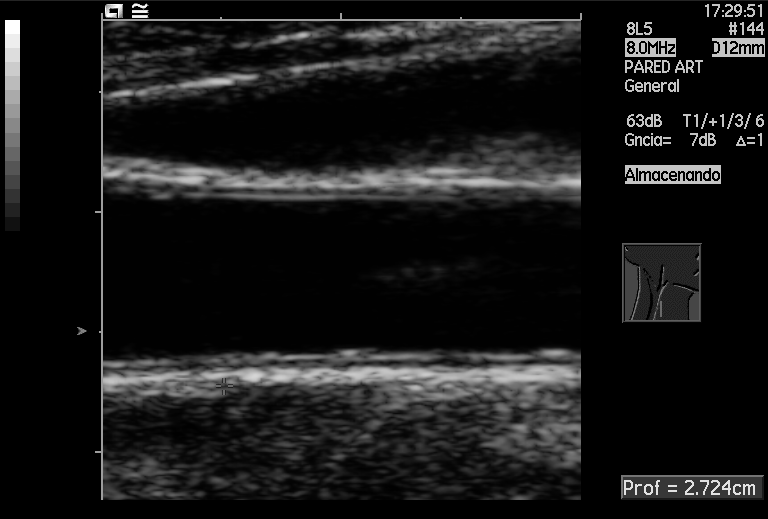
Classify this ultrasound image as one of these — fetal abdomen, fetal brain, fetal femur, fetal thorax, maternal cervix, or other. If it's fetal brain and one of the three standard brain planes (trans-thalamic, trans-cerebellum, trans-ventricular), name which.

Other